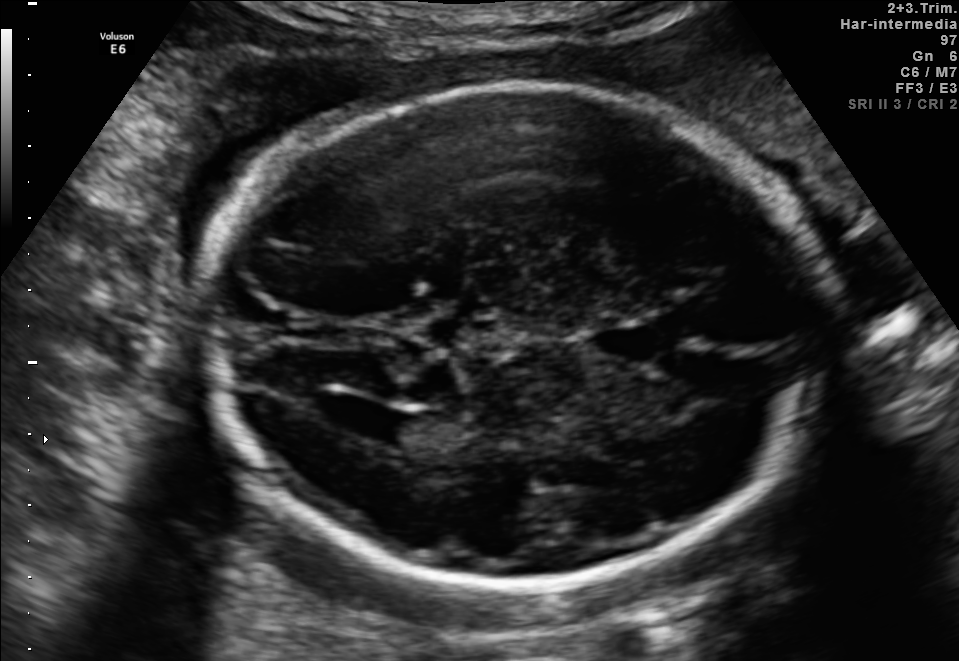
In this fetal brain, trans-ventricular plane, give the bounding box of the fetal head.

[196,79,845,592]